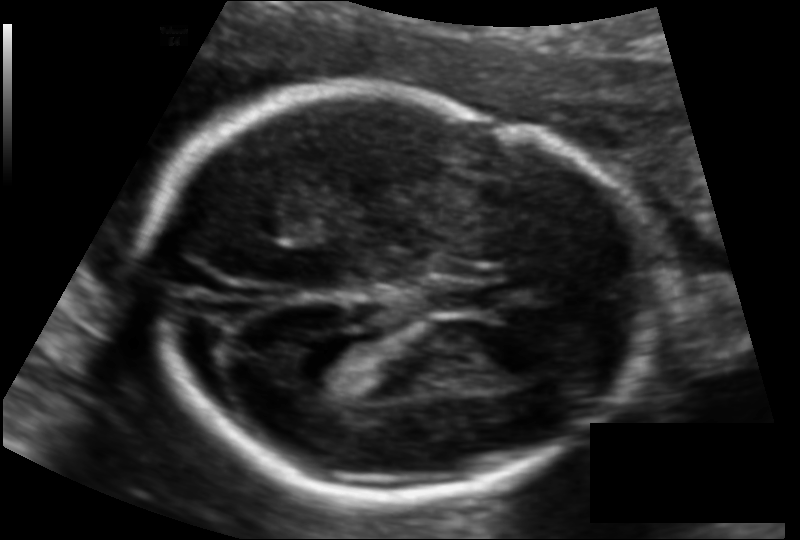
From this fetal ultrasound, estimate the head circumference (image width 93.9 mm).

Head circumference: 178.0 mm.